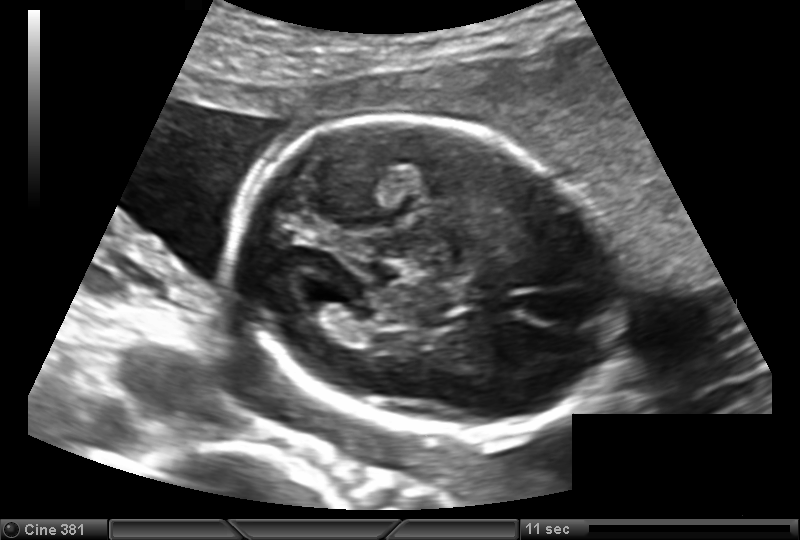
Fetal head ultrasound. Image width: 111.0 mm. Where is the lateral ventricle?

Lateral ventricle bounding box: [292,276,351,335]